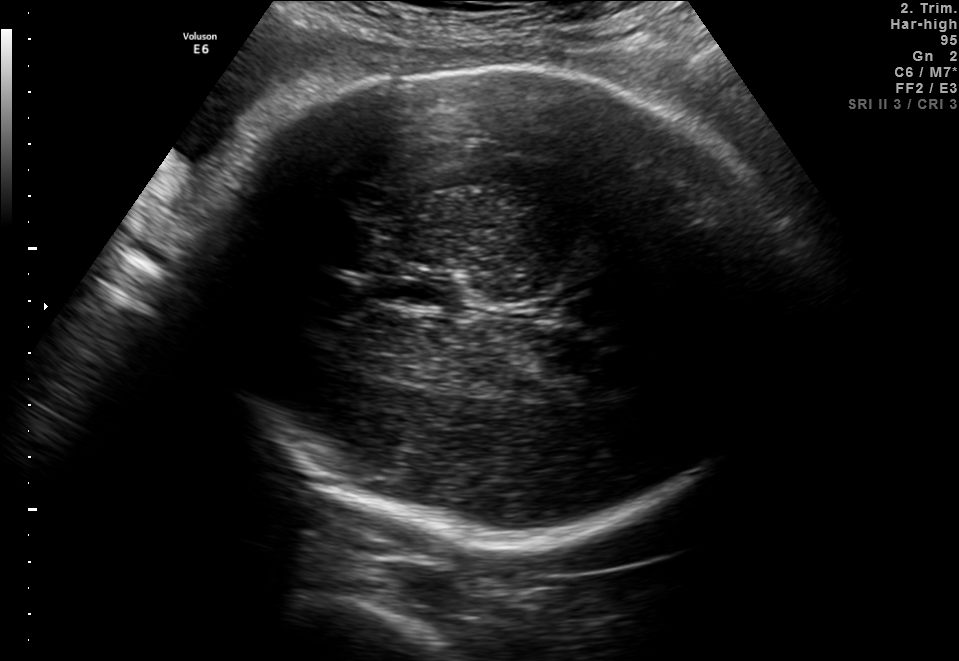
This is a 2D ultrasound frame. Does it show fetal abdomen, fetal brain, fetal femur, fetal thorax, maternal cervix, or other? If it's fetal brain and one of the three standard brain planes (trans-thalamic, trans-cerebellum, trans-ventricular), name which.

Fetal brain (trans-thalamic plane)